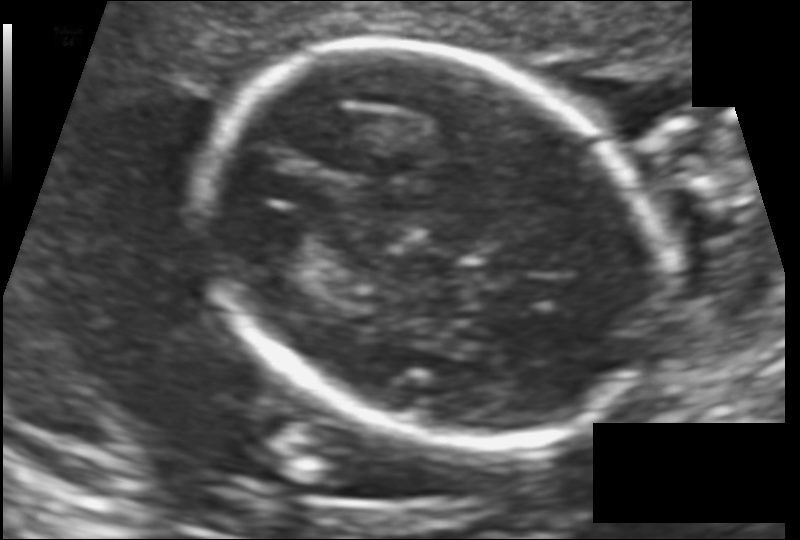
In this fetal head ultrasound, give bounding boxes for the head outline, cavum septum pellucidum (CSP), and lateral ventricle (LV), where visible. Image width: 101.0 mm.

Head: [199,46,652,442]